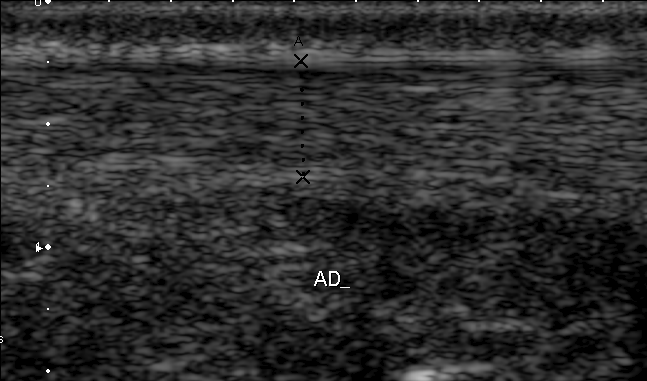
This is a 2D ultrasound frame. Does it show fetal abdomen, fetal brain, fetal femur, fetal thorax, maternal cervix, or other? If it's fetal brain and one of the three standard brain planes (trans-thalamic, trans-cerebellum, trans-ventricular), name which.

Other